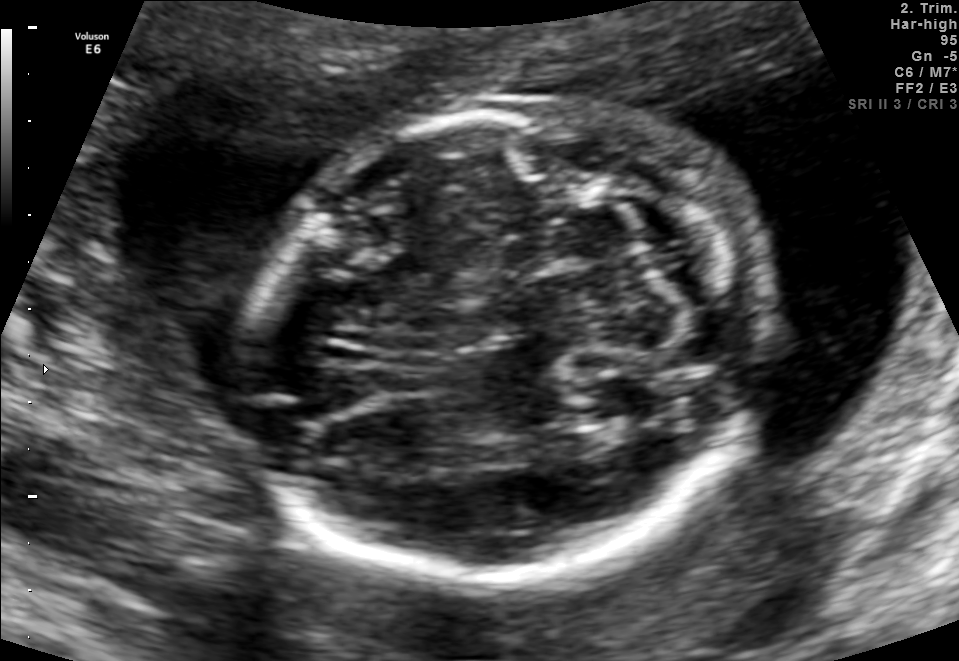
Fetal brain, trans-cerebellum plane. Locate the fetal head and, if visible, the cavum septum pellucidum (CSP) and lateral ventricle (LV). Give bounding boxes as [x1,y1,x2,y2].

Head: [262,96,765,587]